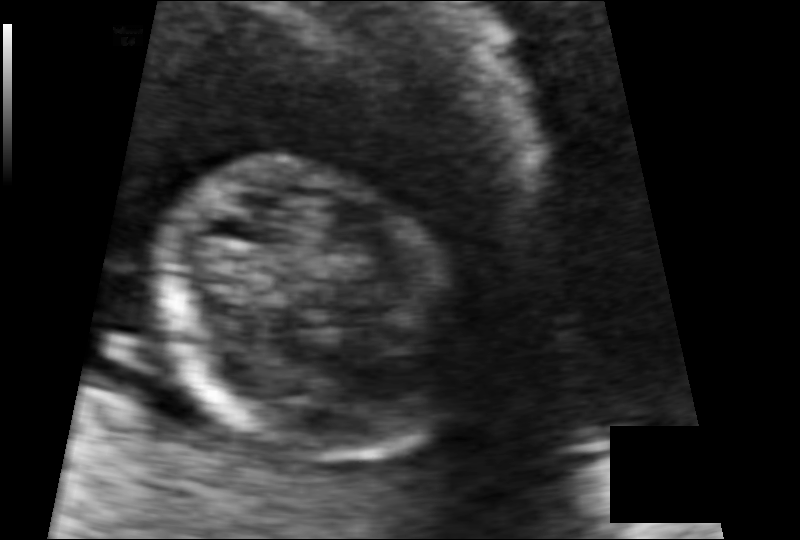
What is the fetal head circumference? Image width is 68.4 mm.

79.8 mm